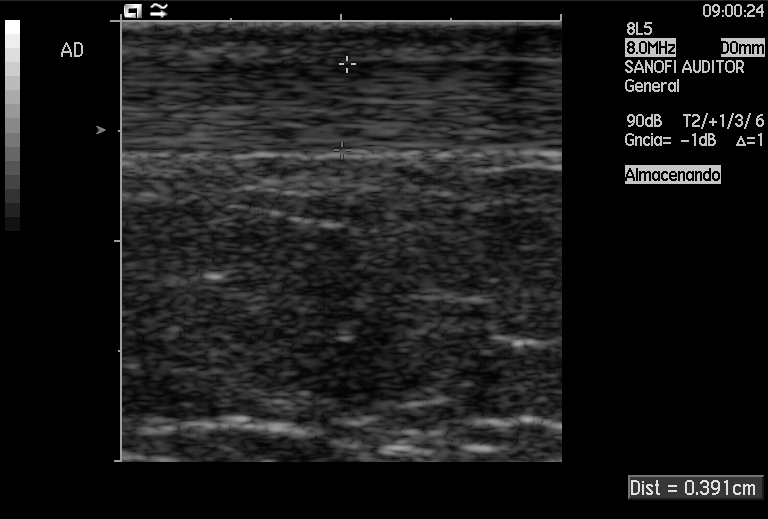
Which standard ultrasound plane is shown: fetal abdomen, fetal brain, fetal femur, fetal thorax, maternal cervix, or other? If it's fetal brain and one of the three standard brain planes (trans-thalamic, trans-cerebellum, trans-ventricular), name which.

Other